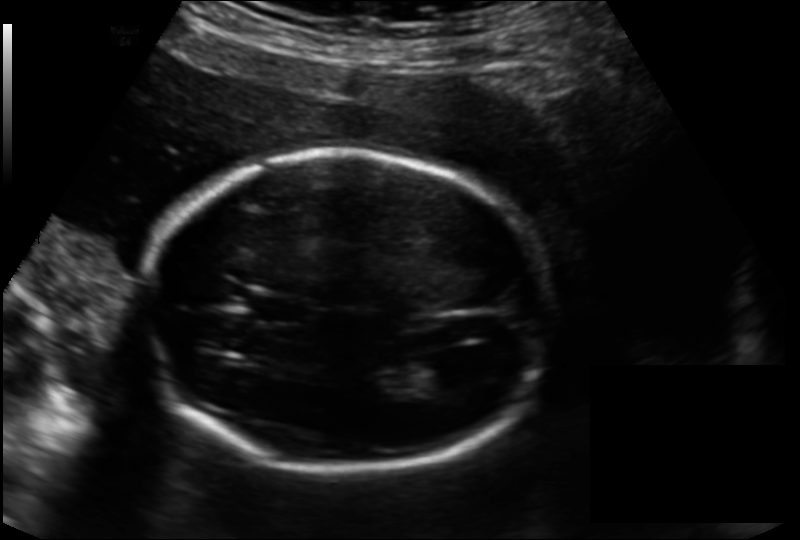
Fetal head ultrasound. Image width: 133.1 mm. Locate the fetal head.

Head: [147,148,551,472]